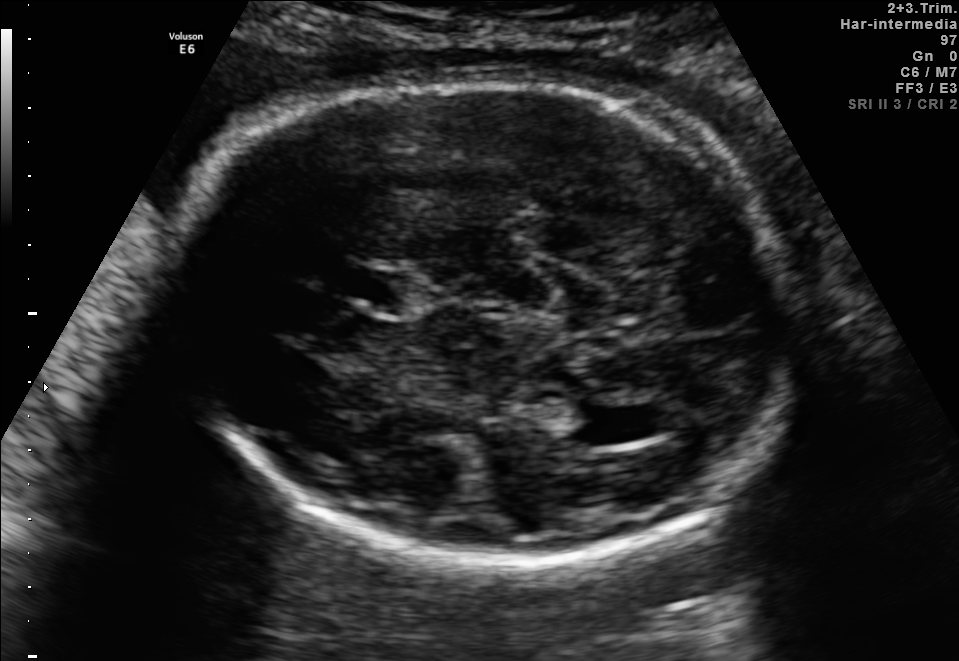
In this fetal brain, trans-ventricular plane, give the bounding box of the lateral ventricle.

[546,402,625,446]